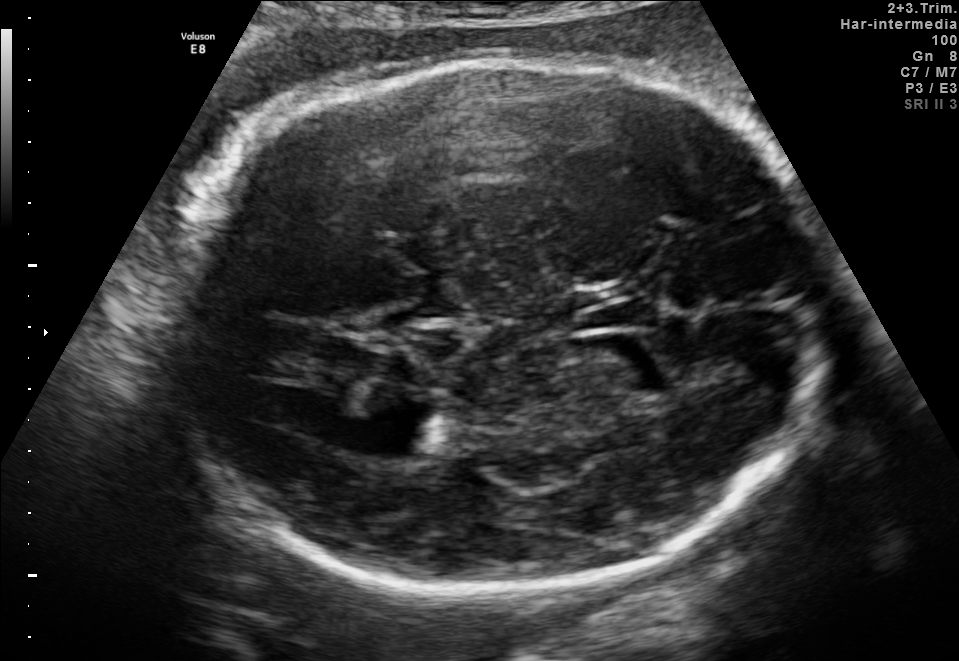
In this fetal brain, trans-thalamic plane, give bounding boxes for the head outline, cavum septum pellucidum (CSP), and lateral ventricle (LV), where visible.

Head: [172,55,819,594]
Lateral ventricle: [372,407,452,455]